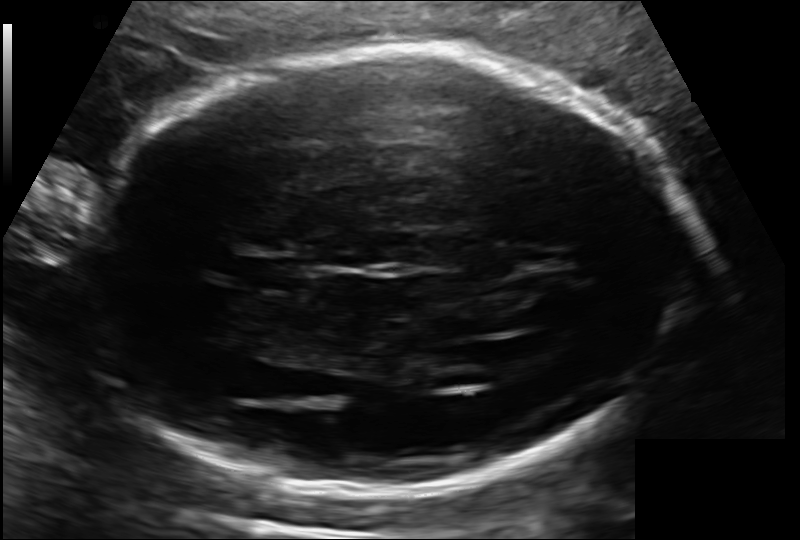
Fetal head ultrasound. Image width: 114.4 mm. Locate the fetal head.

Head: [79,48,694,495]